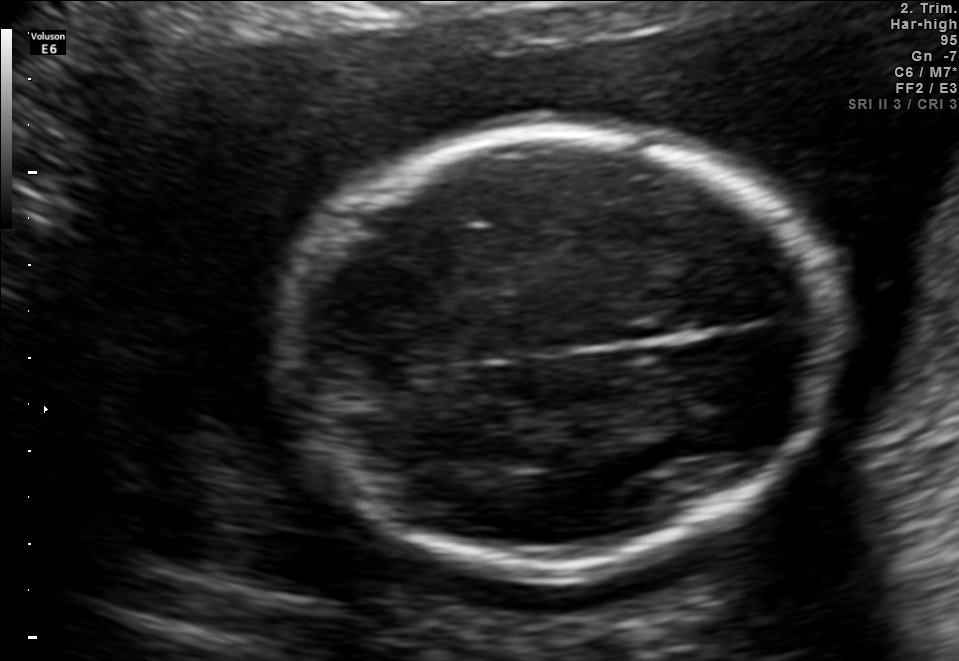
In this fetal brain, trans-thalamic plane, give bounding boxes for the head outline, cavum septum pellucidum (CSP), and lateral ventricle (LV), where visible.

Head: [285,131,826,572]